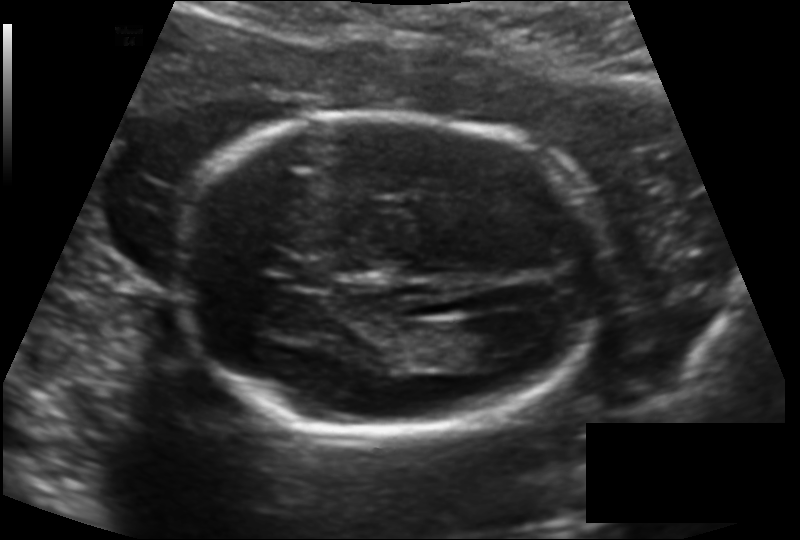
What is the fetal head circumference? Image width is 110.7 mm.

170.4 mm